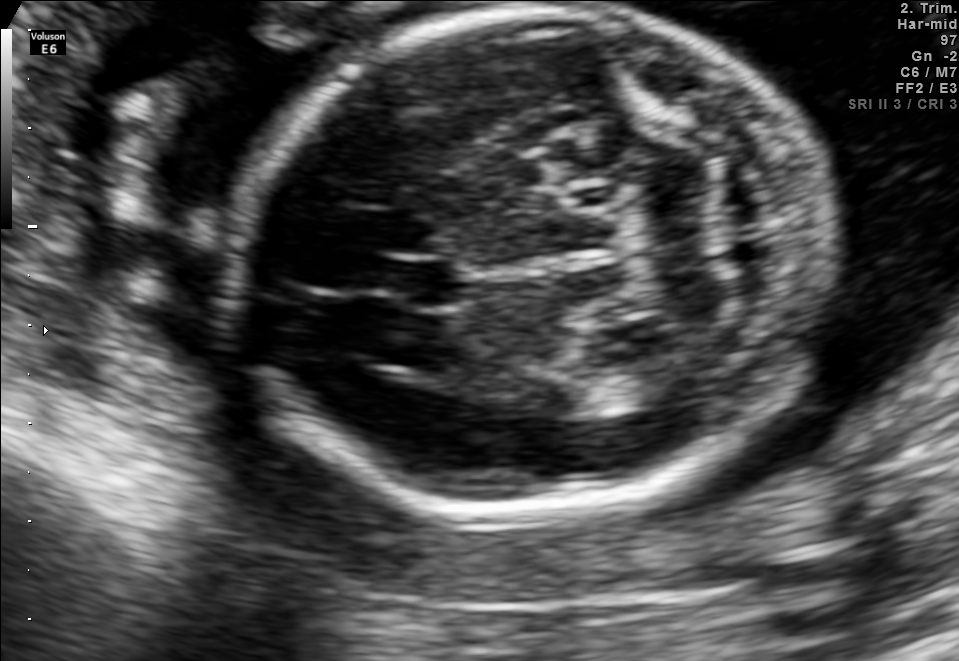
Fetal brain, trans-cerebellum plane. Where is the fetal head?

Head bounding box: [236,10,833,515]